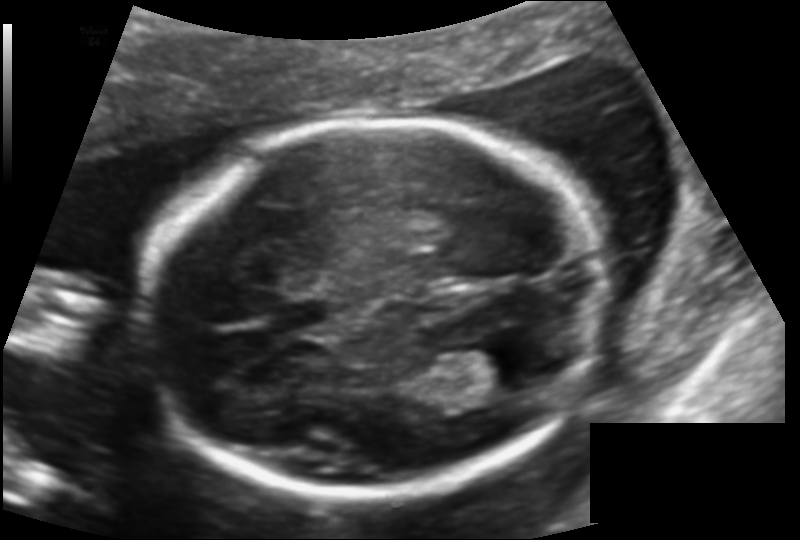
Estimate the fetal head circumference from this 2D ultrasound. Image width: 105.2 mm.

Head circumference: 177.1 mm.